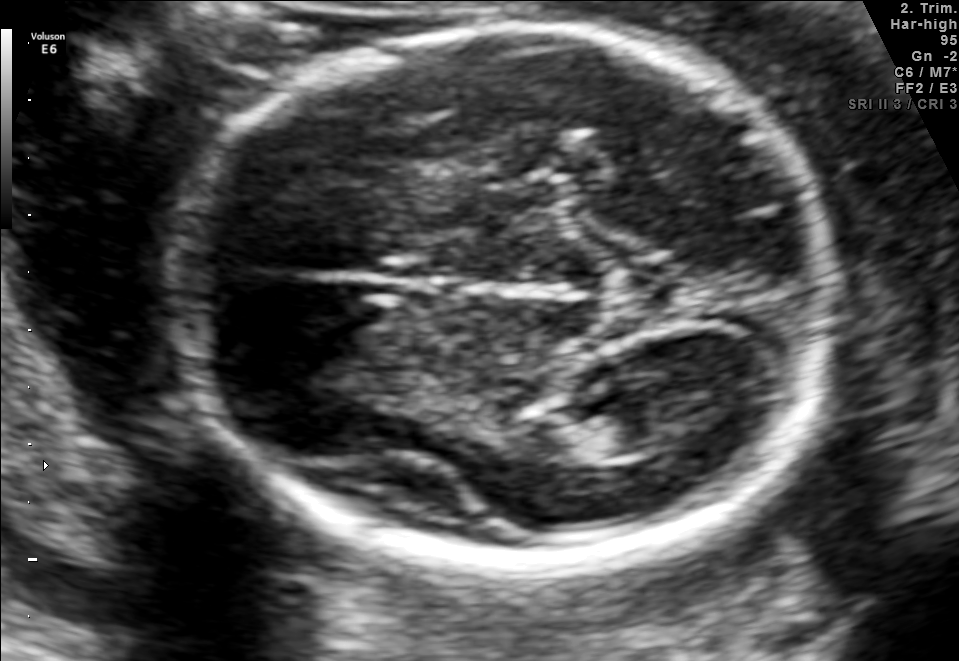
In this fetal brain, trans-thalamic plane, give the bounding box of the lateral ventricle.

[552,382,672,470]